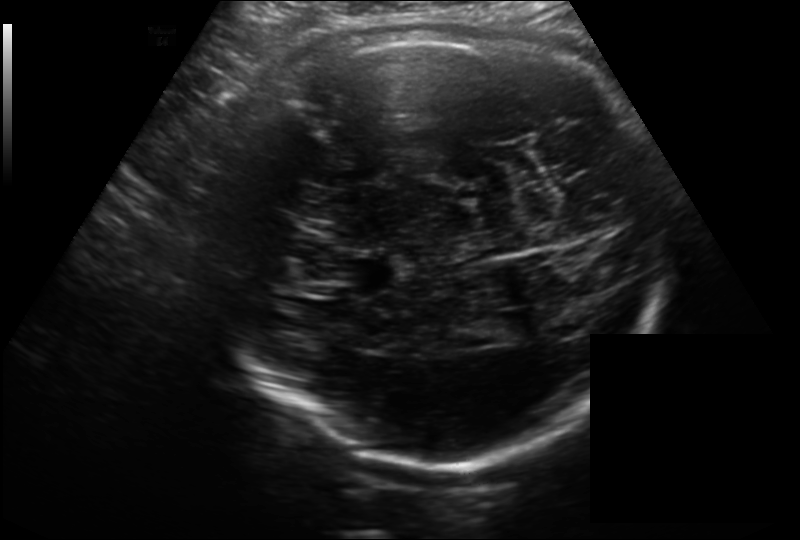
Fetal head ultrasound. Image width: 171.5 mm. Locate the fetal head and, if visible, the cavum septum pellucidum (CSP) and lateral ventricle (LV). Give bounding boxes as [x1,y1,x2,y2].

Head: [218,16,664,459]
CSP: [336,254,400,293]